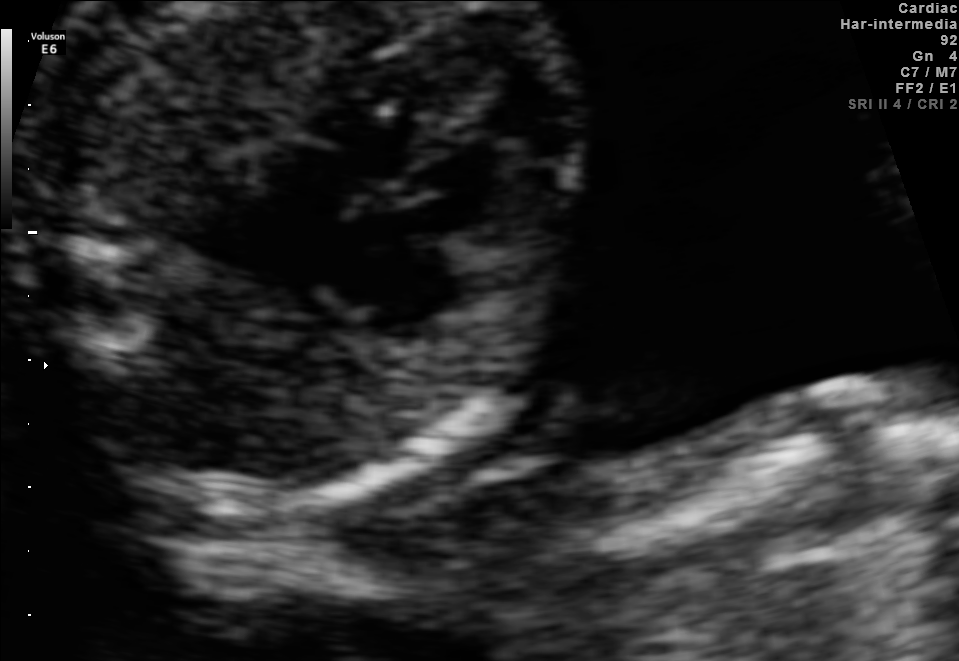
Identify the standard plane in this ultrasound image: fetal abdomen, fetal brain, fetal femur, fetal thorax, maternal cervix, or other. If it's fetal brain and one of the three standard brain planes (trans-thalamic, trans-cerebellum, trans-ventricular), name which.

Fetal thorax